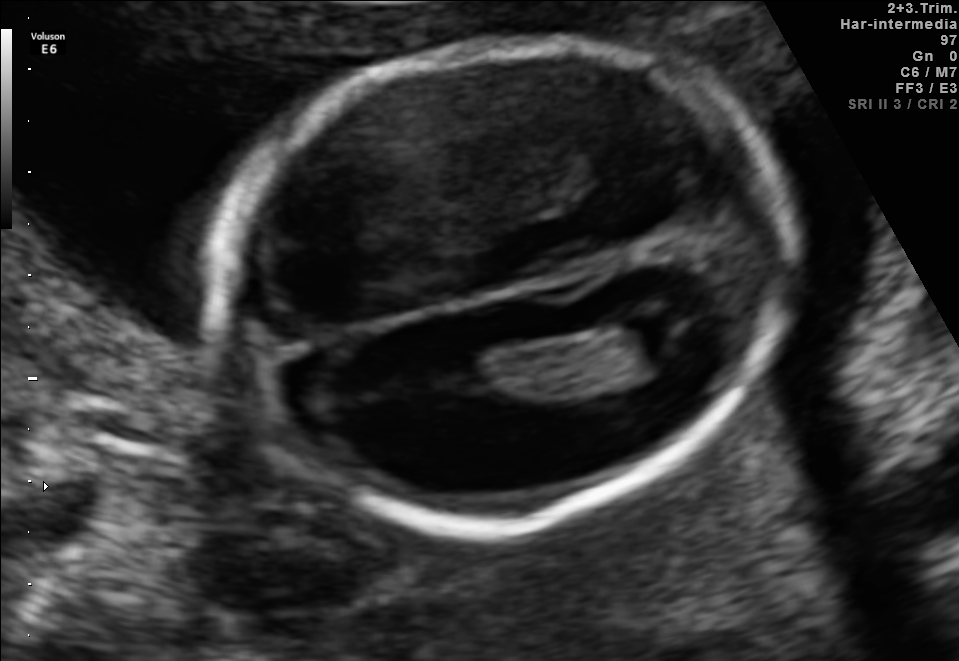
In this fetal brain, trans-ventricular plane, give bounding boxes for the head outline, cavum septum pellucidum (CSP), and lateral ventricle (LV), where visible.

Head: [206,26,807,541]